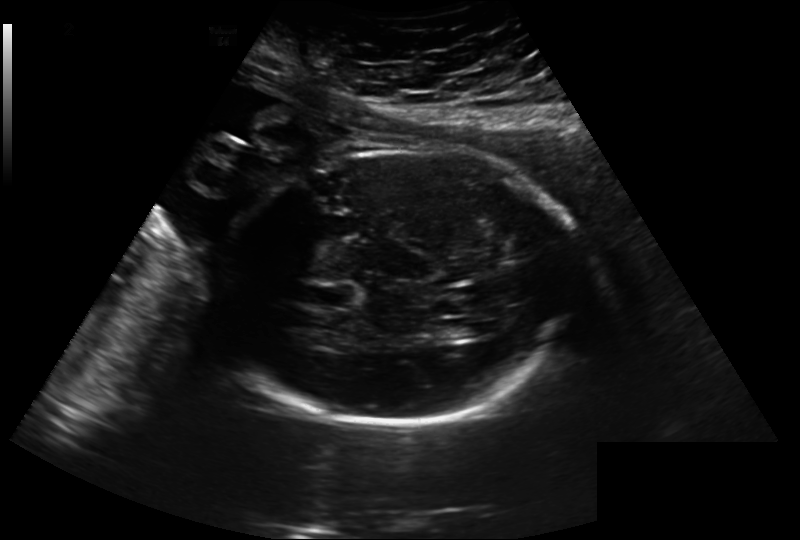
Estimate the fetal head circumference from this 2D ultrasound. Image width: 208.3 mm.

Head circumference: 269.0 mm.